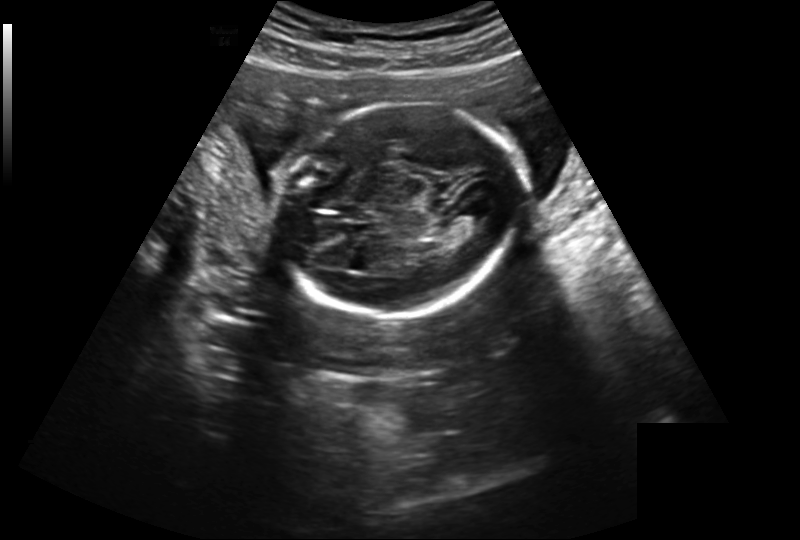
Fetal head ultrasound. Image width: 191.4 mm. Locate the lateral ventricle.

Lateral ventricle: [457,199,490,231]